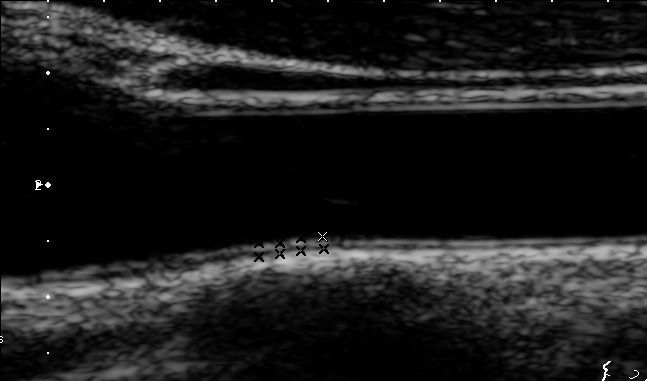
Which standard ultrasound plane is shown: fetal abdomen, fetal brain, fetal femur, fetal thorax, maternal cervix, or other? If it's fetal brain and one of the three standard brain planes (trans-thalamic, trans-cerebellum, trans-ventricular), name which.

Other